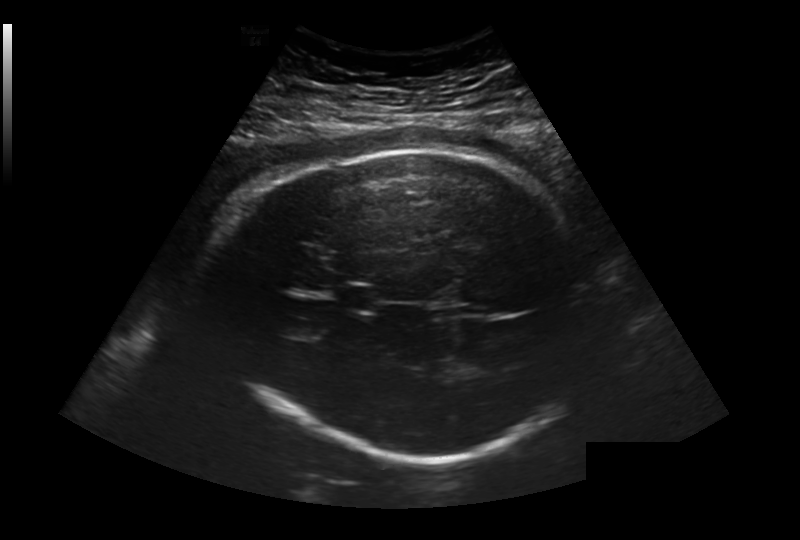
Fetal head ultrasound. Image width: 224.9 mm. Where is the cavum septum pellucidum?

CSP bounding box: [335,282,383,316]